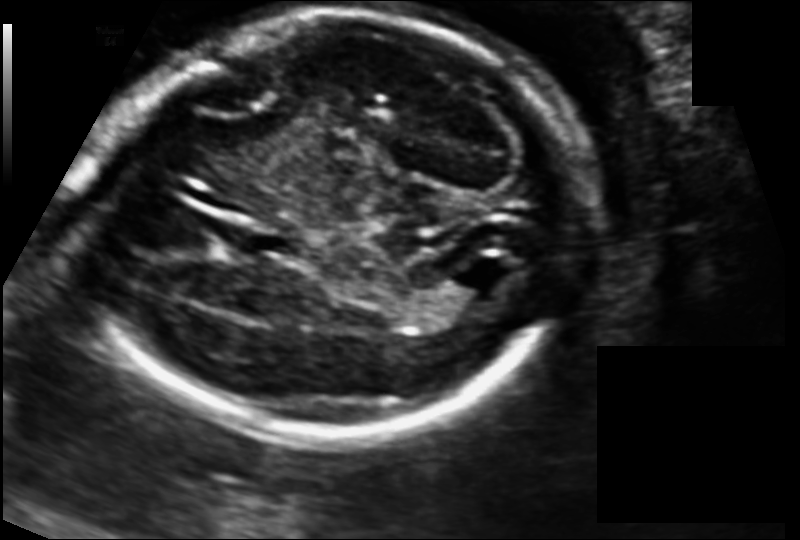
What is the fetal head circumference? Image width is 100.4 mm.

184.5 mm